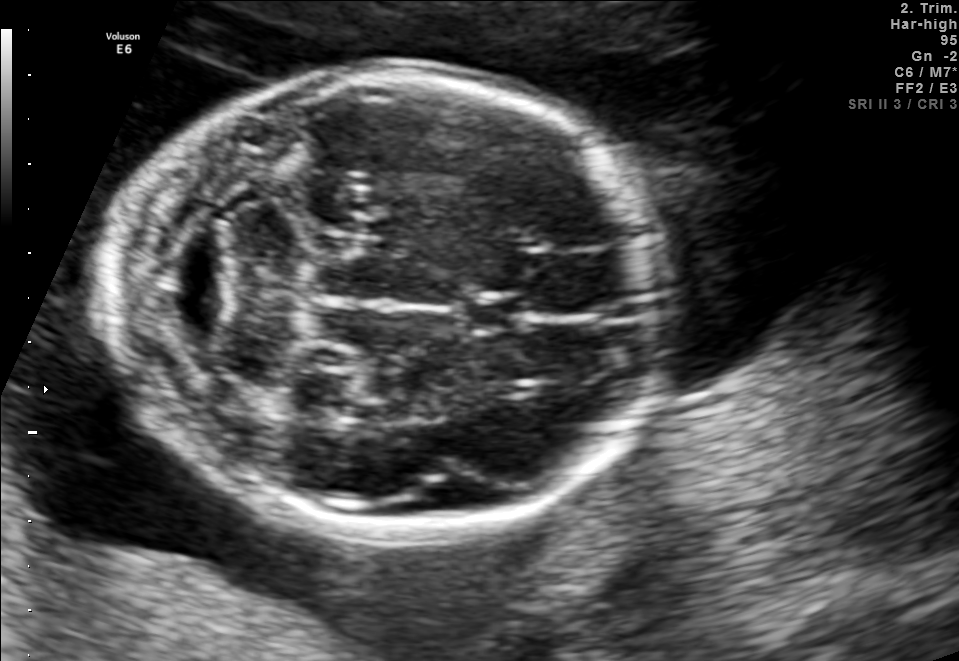
Fetal brain, trans-cerebellum plane. Locate the cavum septum pellucidum.

CSP: [464,292,534,334]